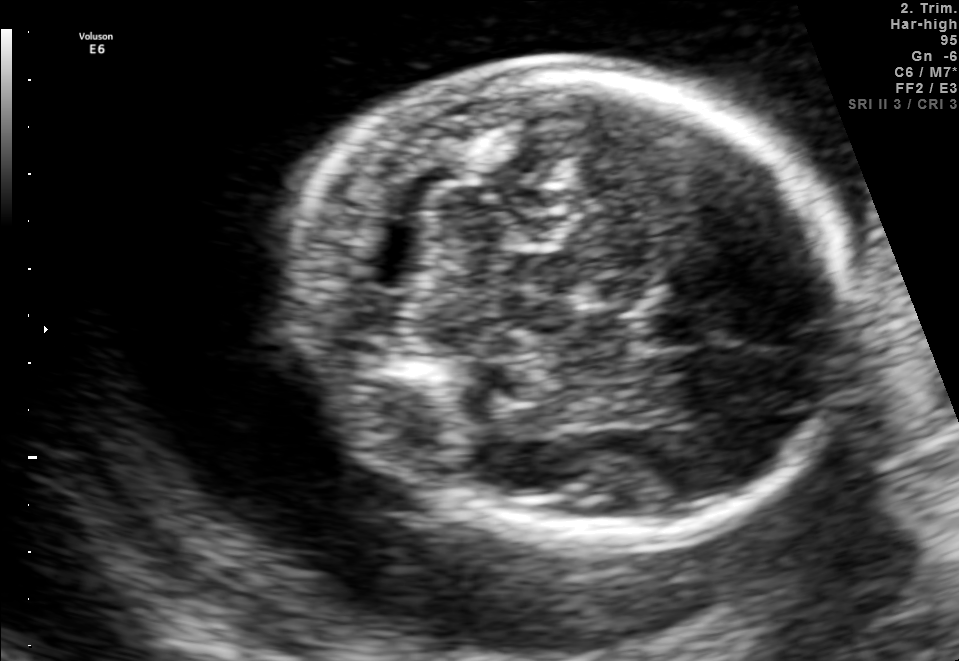
In this fetal brain, trans-cerebellum plane, give bounding boxes for the head outline, cavum septum pellucidum (CSP), and lateral ventricle (LV), where visible.

Head: [297,63,846,538]
CSP: [635,308,714,352]